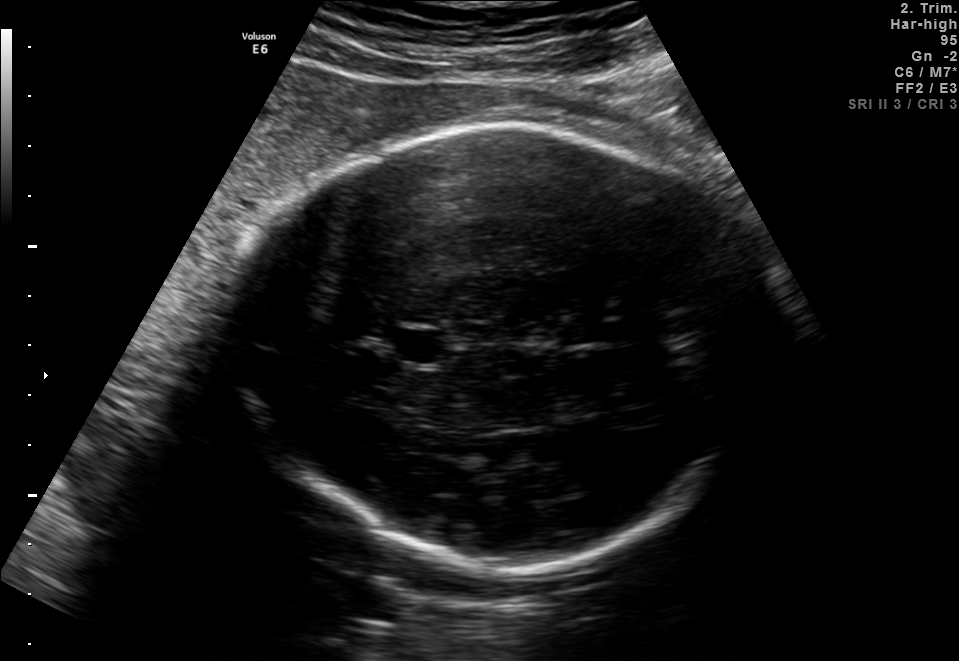
Fetal brain, trans-thalamic plane. Where is the cavum septum pellucidum?

CSP bounding box: [390,328,447,366]